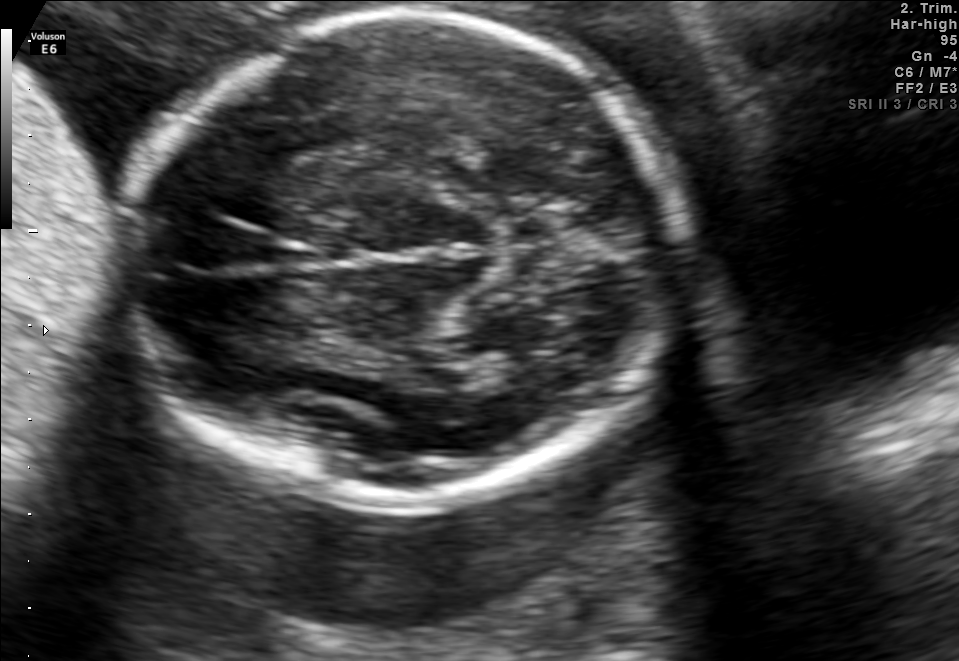
In this fetal brain, trans-thalamic plane, give the bounding box of the fetal head.

[121,16,684,501]